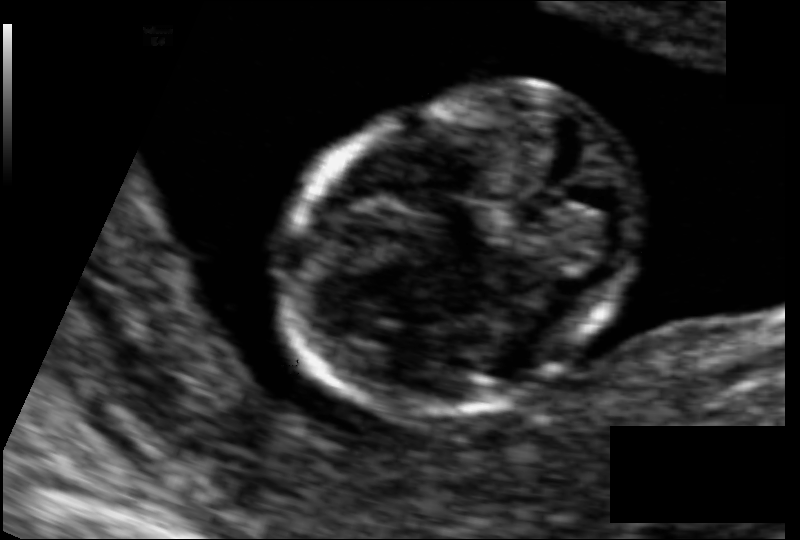
Estimate the fetal head circumference from this 2D ultrasound. Image width: 52.4 mm.

Head circumference: 72.8 mm.